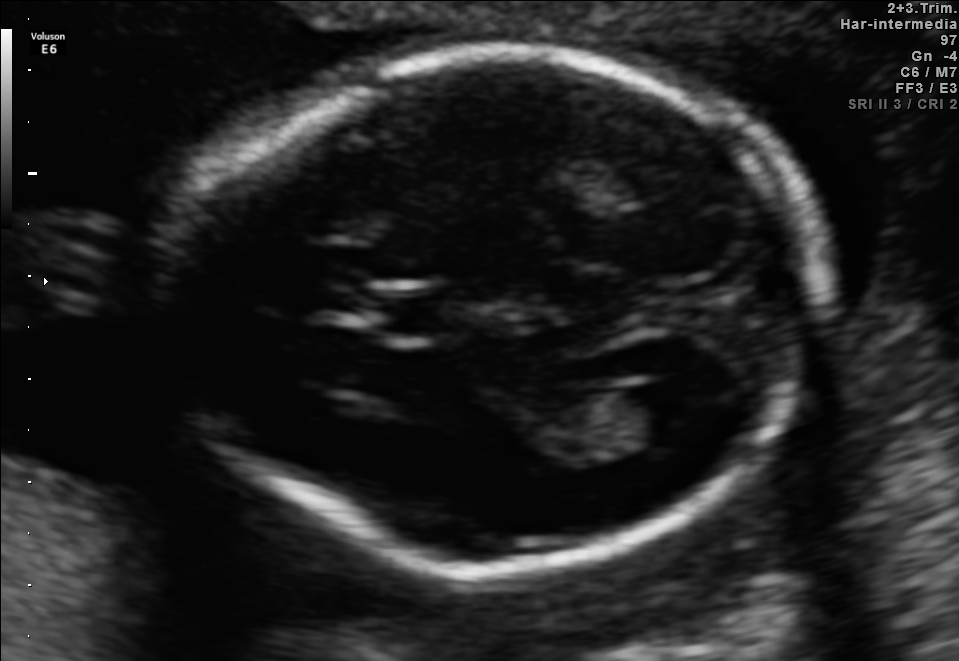
In this fetal brain, trans-ventricular plane, give the bounding box of the cavum septum pellucidum.

[363,297,442,336]